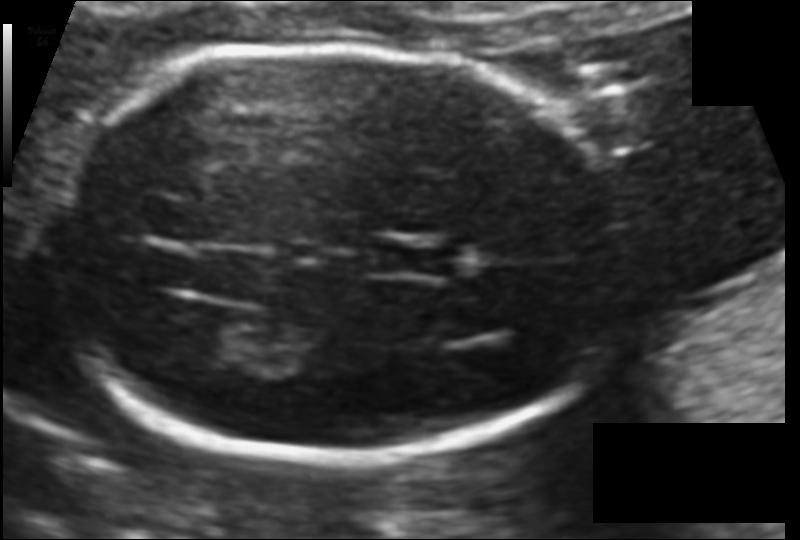
Fetal head ultrasound. Image width: 78.8 mm. Where is the lateral ventricle?

Lateral ventricle bounding box: [165,307,254,367]